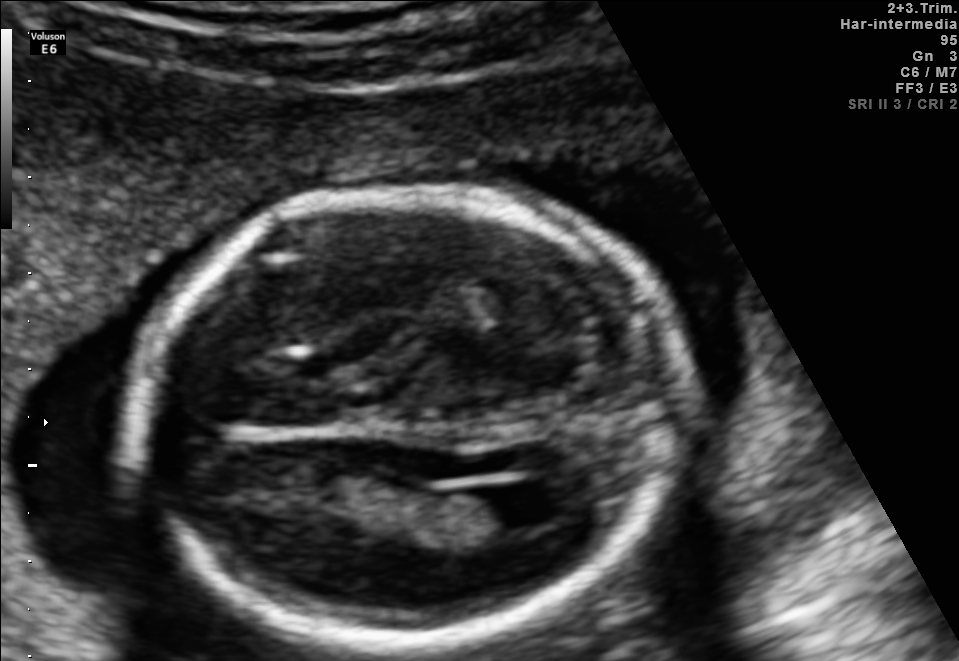
In this fetal brain, trans-ventricular plane, give bounding boxes for the head outline, cavum septum pellucidum (CSP), and lateral ventricle (LV), where visible.

Head: [121,177,702,658]
Lateral ventricle: [466,474,566,539]